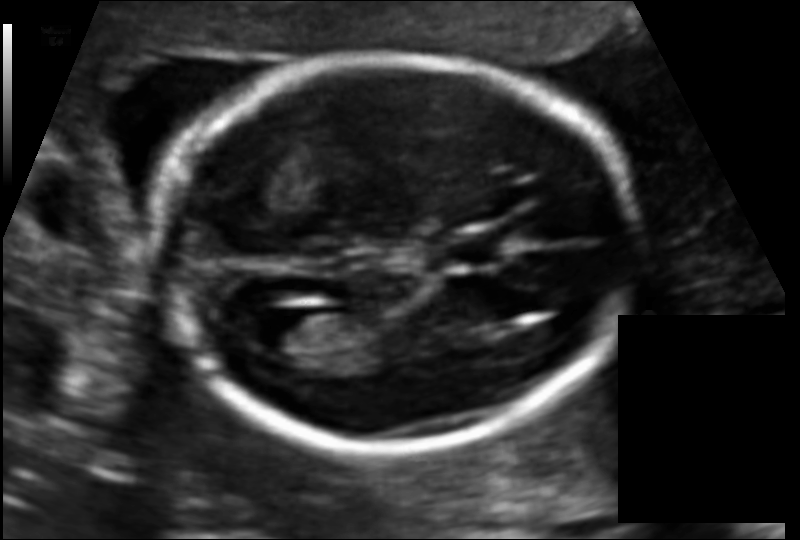
Fetal head ultrasound. Image width: 87.1 mm. Where is the lateral ventricle?

Lateral ventricle bounding box: [239,305,319,352]